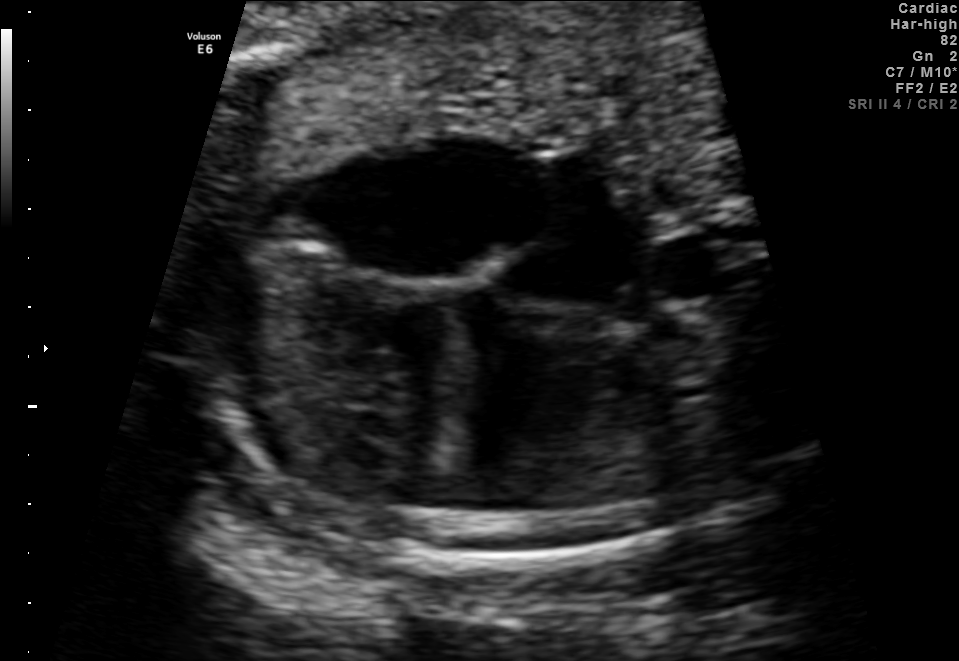
This is a 2D ultrasound frame. Does it show fetal abdomen, fetal brain, fetal femur, fetal thorax, maternal cervix, or other? If it's fetal brain and one of the three standard brain planes (trans-thalamic, trans-cerebellum, trans-ventricular), name which.

Fetal thorax